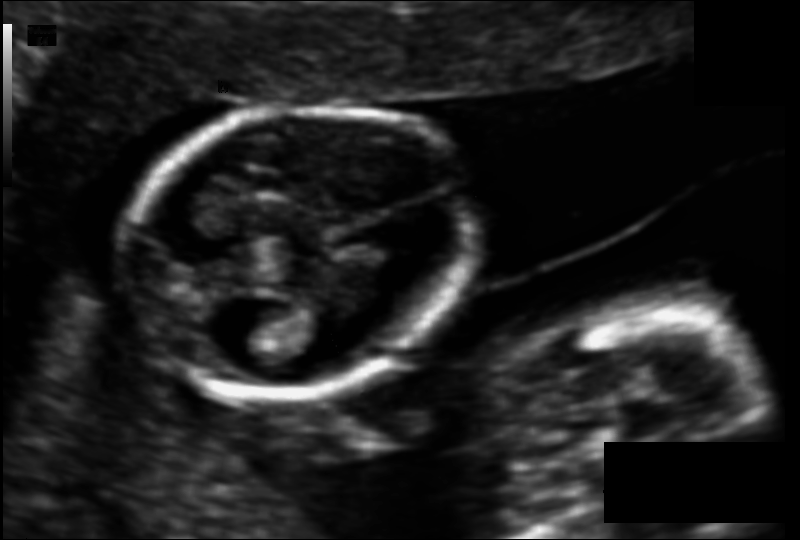
From this fetal ultrasound, estimate the head circumference (image width 76.3 mm).

Head circumference: 99.7 mm.